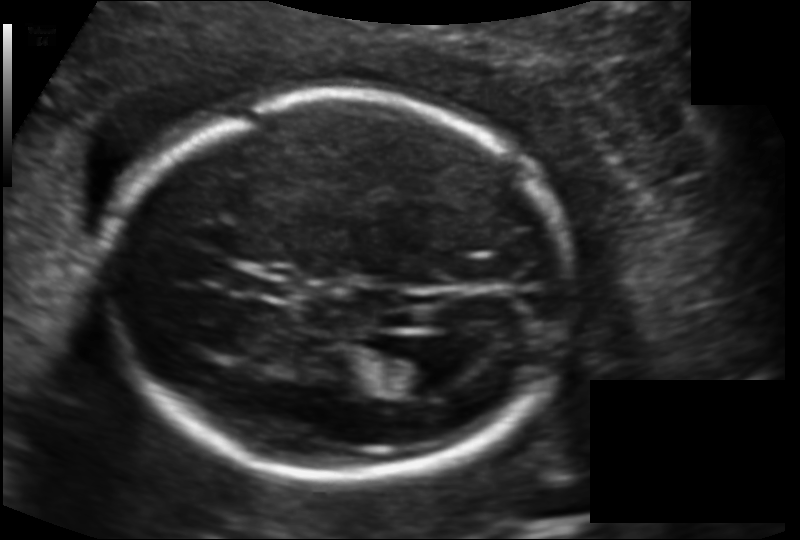
Fetal head ultrasound. Image width: 107.3 mm. Locate the fetal head and, if visible, the cavum septum pellucidum (CSP) and lateral ventricle (LV). Give bounding boxes as [x1,y1,x2,y2].

Head: [108,92,565,482]
CSP: [234,268,289,302]
Lateral ventricle: [382,356,443,395]